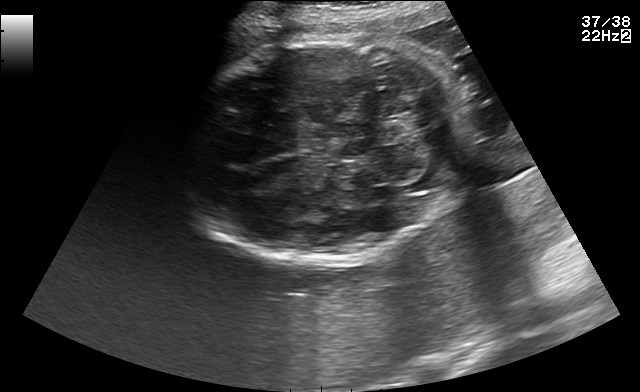
Fetal brain, trans-cerebellum plane. Locate the fetal head and, if visible, the cavum septum pellucidum (CSP) and lateral ventricle (LV). Give bounding boxes as [x1,y1,x2,y2].

Head: [176,37,464,262]